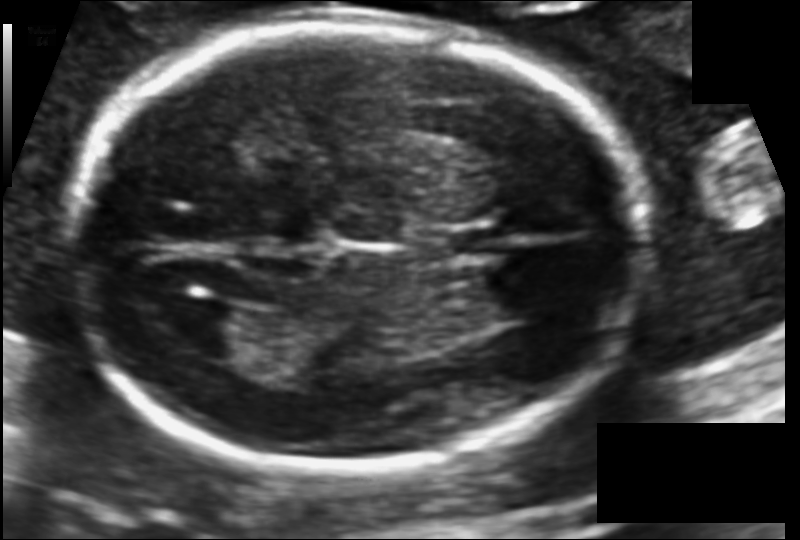
Fetal head ultrasound. Image width: 90.1 mm. Give [x1,y1,x2,y2] bounding boxes for each visible structure among: fetal head, CSP, LV.

Head: [63,25,650,471]
CSP: [434,221,500,262]
Lateral ventricle: [157,293,251,364]